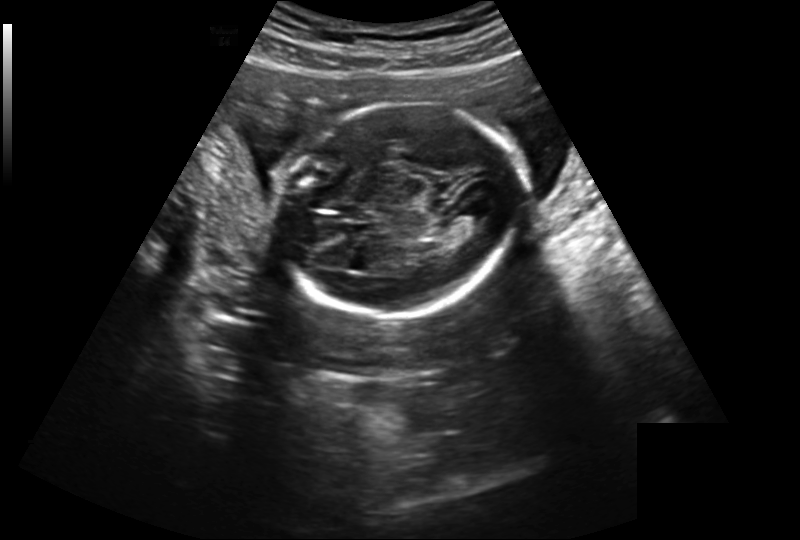
Fetal head ultrasound. Image width: 191.4 mm. Where is the lateral ventricle?

Lateral ventricle bounding box: [457,199,490,231]